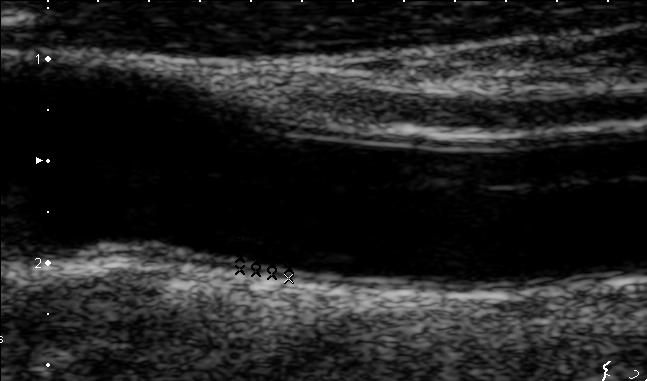
This is a 2D ultrasound frame. Does it show fetal abdomen, fetal brain, fetal femur, fetal thorax, maternal cervix, or other? If it's fetal brain and one of the three standard brain planes (trans-thalamic, trans-cerebellum, trans-ventricular), name which.

Other